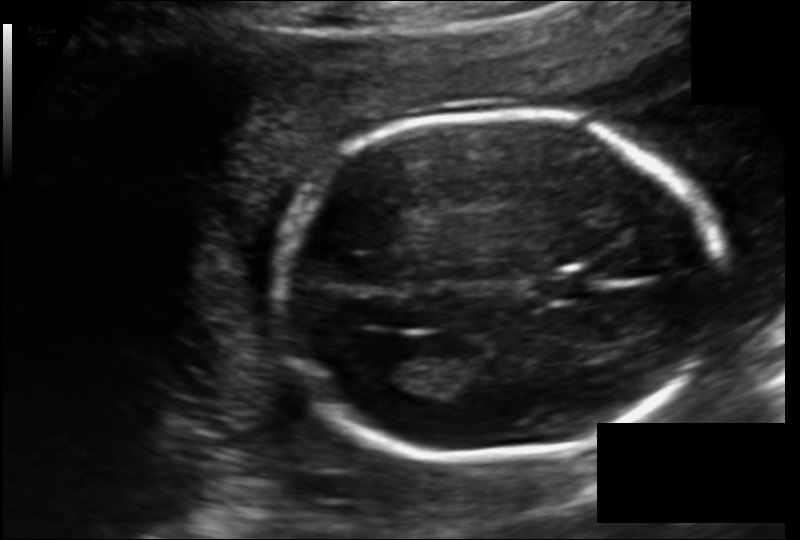
Fetal head ultrasound. Image width: 107.8 mm. Locate the lateral ventricle.

Lateral ventricle: [368,346,439,396]